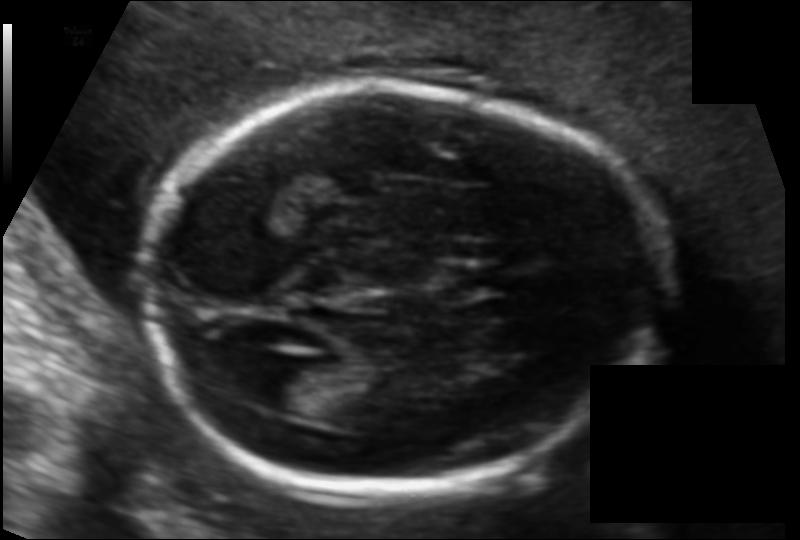
In this fetal head ultrasound, give the bounding box of the cavum septum pellucidum. Image width: 88.8 mm.

[445,260,513,299]